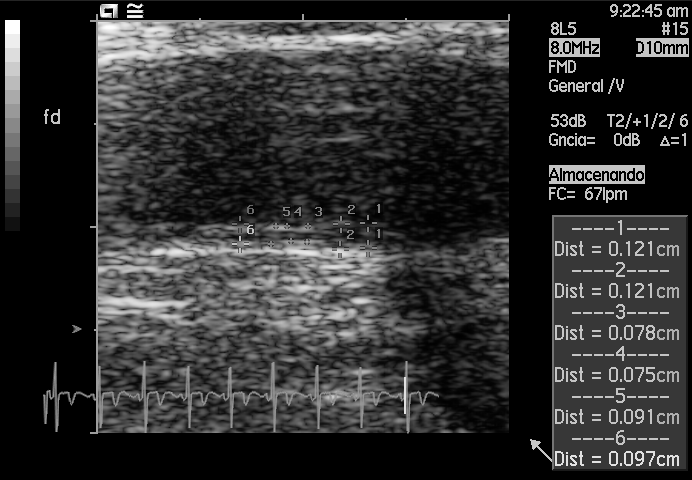
Classify this ultrasound image as one of these — fetal abdomen, fetal brain, fetal femur, fetal thorax, maternal cervix, or other. If it's fetal brain and one of the three standard brain planes (trans-thalamic, trans-cerebellum, trans-ventricular), name which.

Other